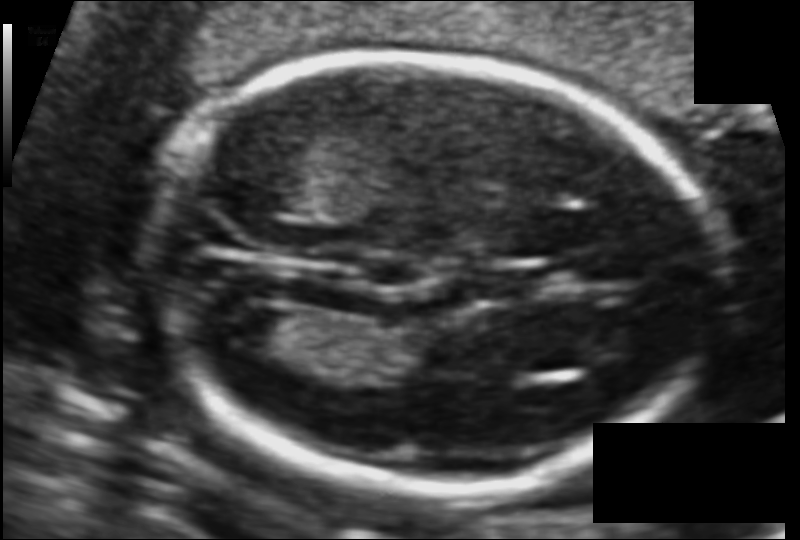
Estimate the fetal head circumference from this 2D ultrasound. Image width: 75.8 mm.

Head circumference: 154.3 mm.